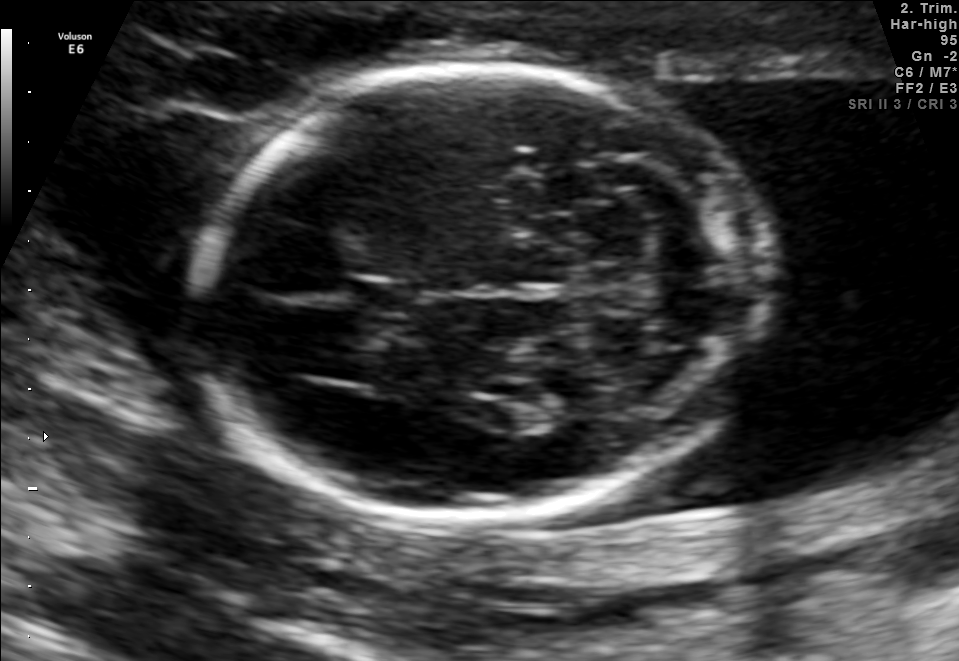
Fetal brain, trans-cerebellum plane. Where is the fetal head?

Head bounding box: [197,67,772,514]